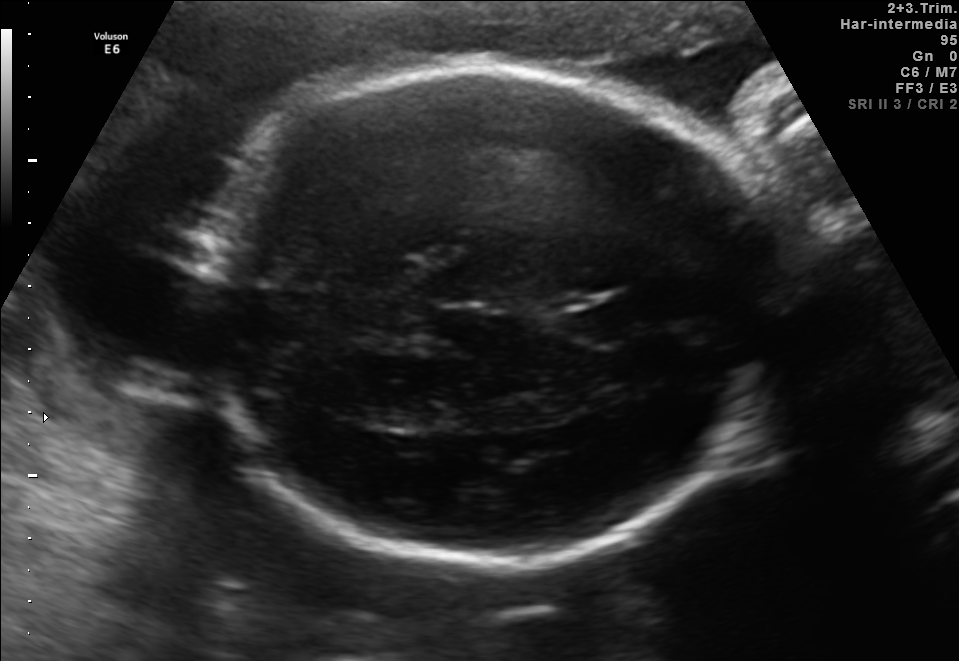
Fetal brain, trans-thalamic plane. Locate the cavum septum pellucidum.

CSP: [571,289,650,347]